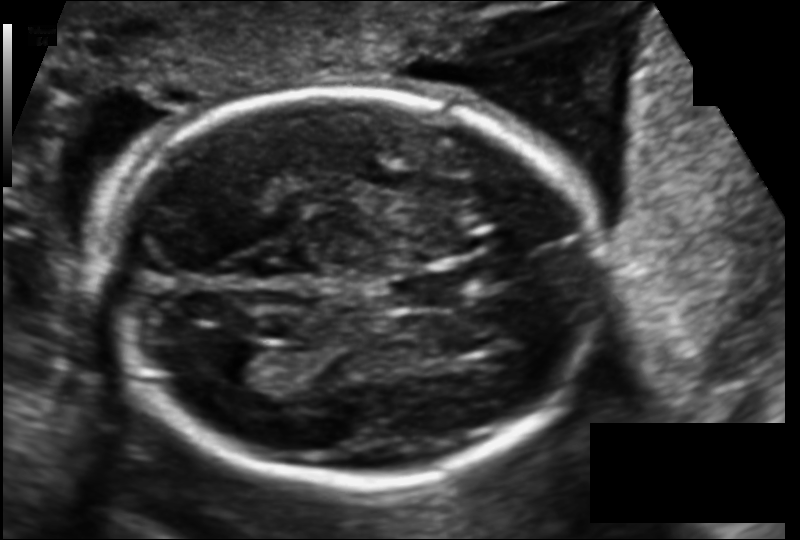
Measure the fetal head circumference shown in this ultrasound image. Image width: 104.3 mm.

Head circumference: 189.9 mm.